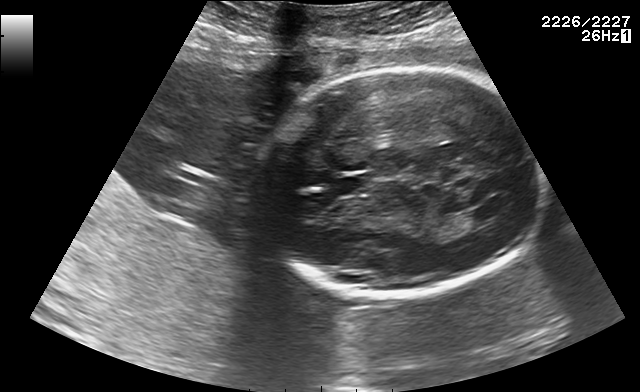
In this fetal brain, trans-ventricular plane, give bounding boxes for the cavum septum pellucidum (CSP) and lateral ventricle (LV), where visible.

CSP: [323,173,374,197]
Lateral ventricle: [467,199,509,229]